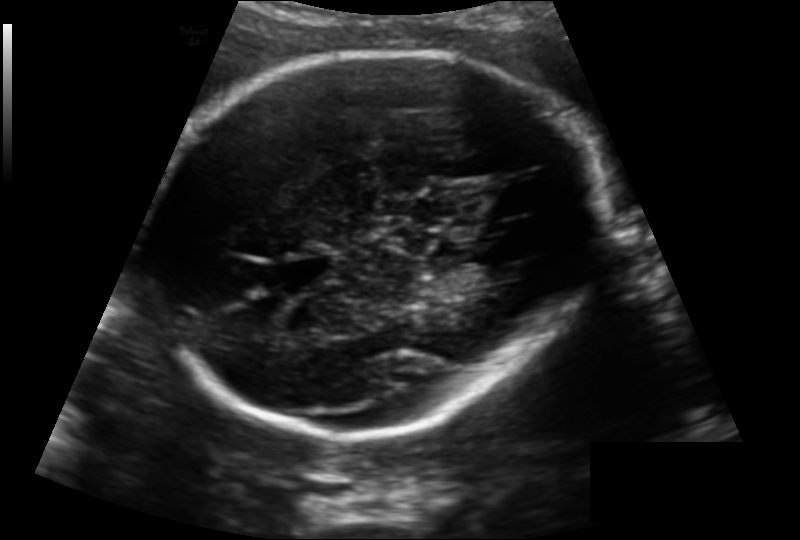
Fetal head ultrasound. Image width: 130.3 mm. Locate the cavum septum pellucidum.

CSP: [272,247,340,296]